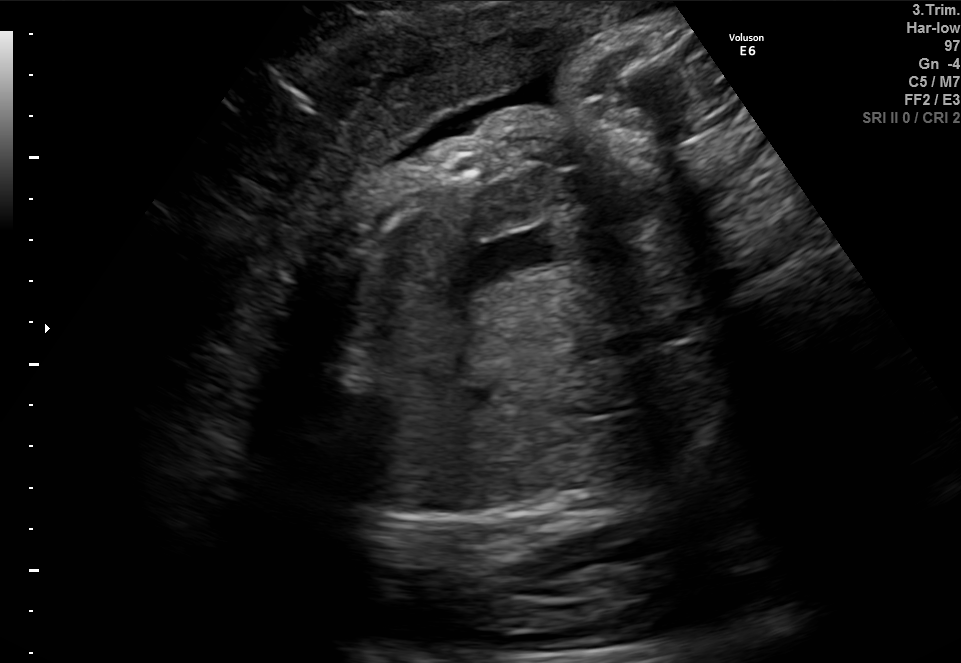
This is a 2D ultrasound frame. Does it show fetal abdomen, fetal brain, fetal femur, fetal thorax, maternal cervix, or other? If it's fetal brain and one of the three standard brain planes (trans-thalamic, trans-cerebellum, trans-ventricular), name which.

Fetal abdomen